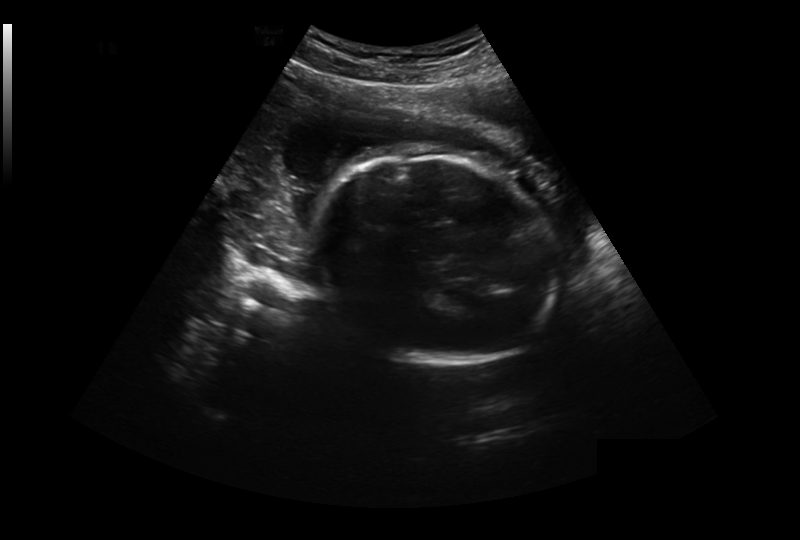
Estimate the fetal head circumference from this 2D ultrasound. Image width: 261.2 mm.

Head circumference: 241.7 mm.